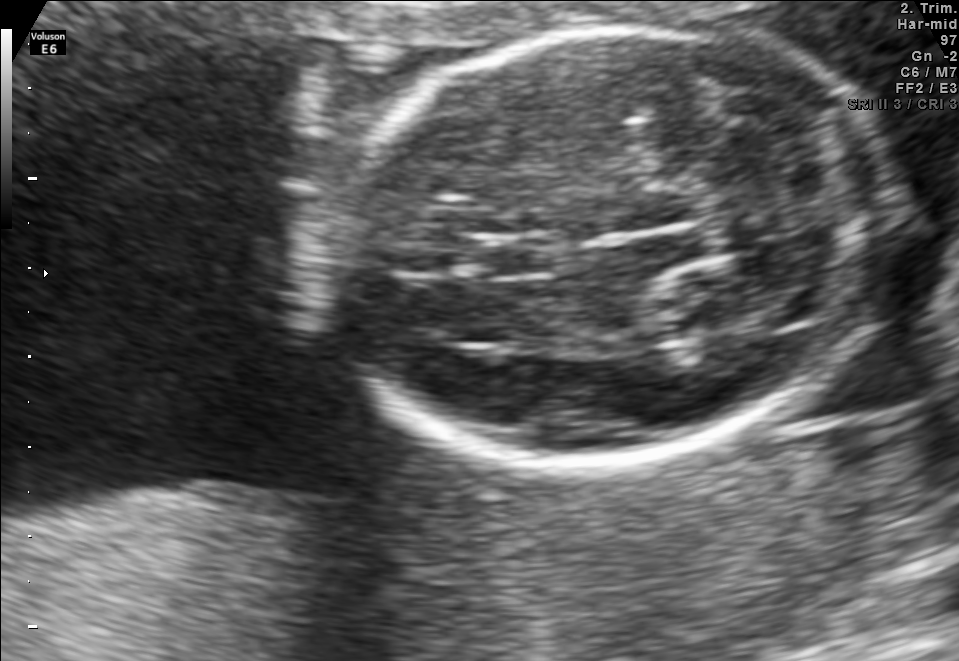
In this fetal brain, trans-thalamic plane, give the bounding box of the fetal head.

[317,30,898,461]